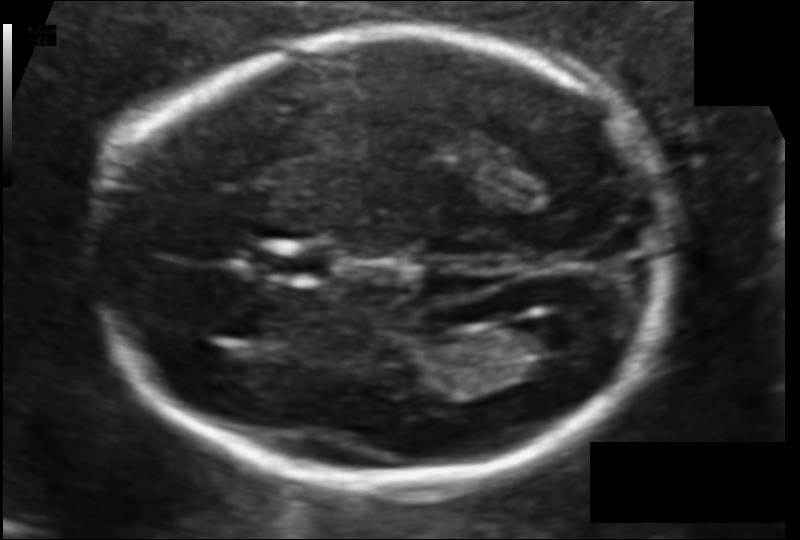
In this fetal head ultrasound, give bounding boxes for the head outline, cavum septum pellucidum (CSP), and lateral ventricle (LV), where visible. Image width: 85.0 mm.

Head: [98,32,670,485]
CSP: [251,245,329,284]
Lateral ventricle: [496,307,600,383]